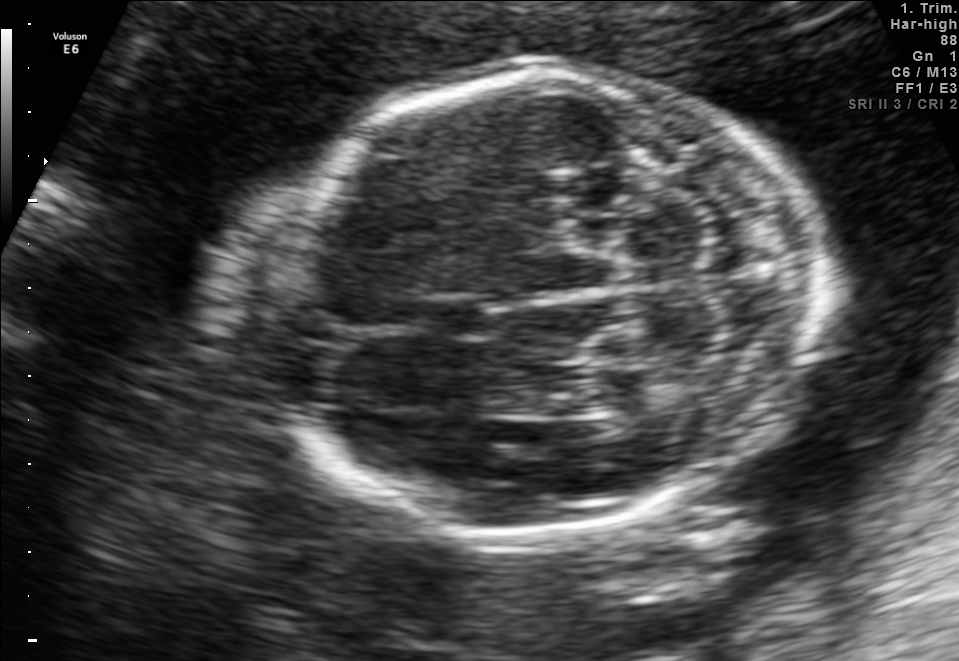
Fetal brain, trans-cerebellum plane. Locate the fetal head and, if visible, the cavum septum pellucidum (CSP) and lateral ventricle (LV). Give bounding boxes as [x1,y1,x2,y2].

Head: [243,71,818,530]
CSP: [414,293,496,339]